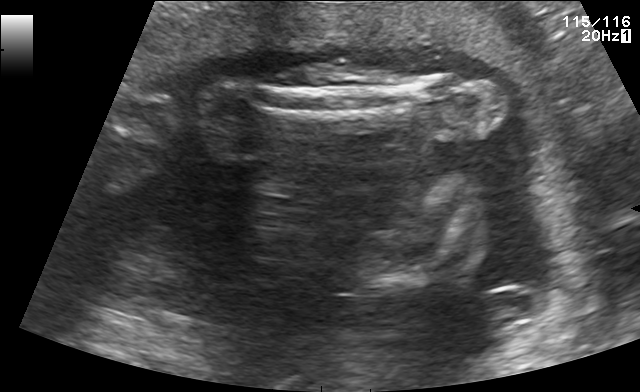
This is a 2D ultrasound frame. Does it show fetal abdomen, fetal brain, fetal femur, fetal thorax, maternal cervix, or other? If it's fetal brain and one of the three standard brain planes (trans-thalamic, trans-cerebellum, trans-ventricular), name which.

Other